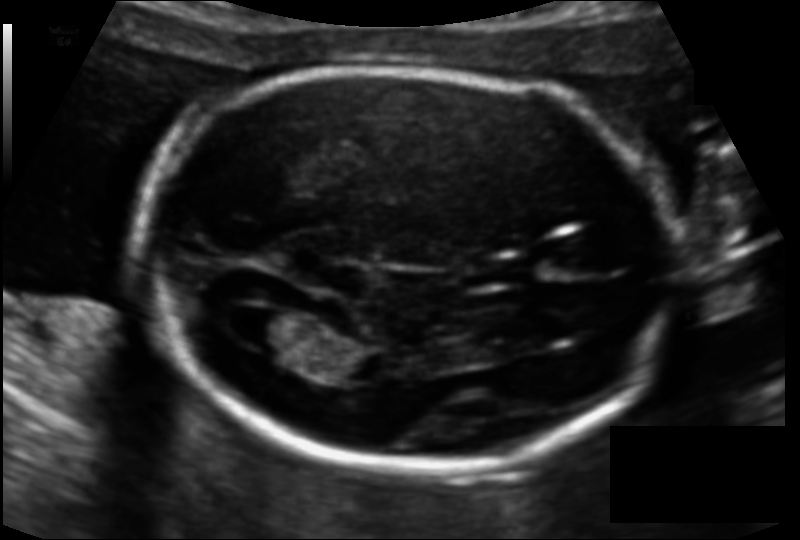
In this fetal head ultrasound, give the bounding box of the lateral ventricle. Image width: 89.1 mm.

[222,297,297,355]